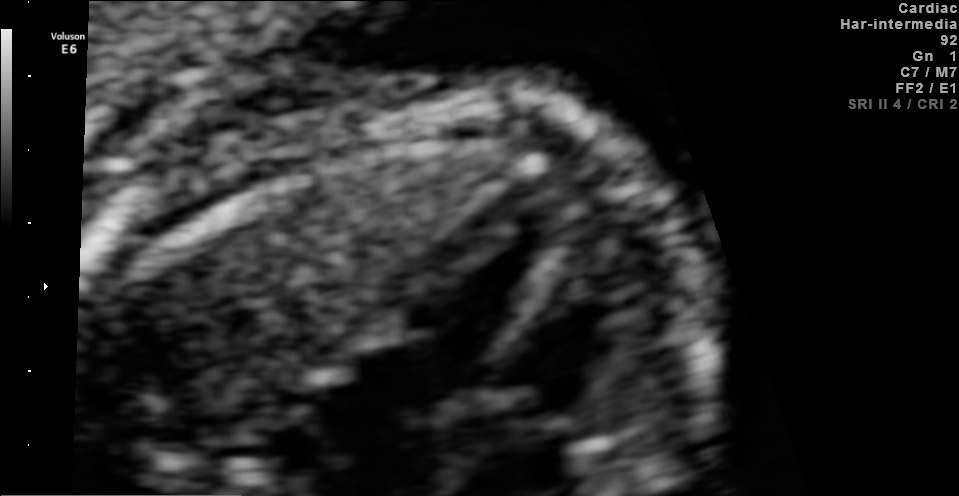
Which standard ultrasound plane is shown: fetal abdomen, fetal brain, fetal femur, fetal thorax, maternal cervix, or other? If it's fetal brain and one of the three standard brain planes (trans-thalamic, trans-cerebellum, trans-ventricular), name which.

Fetal thorax